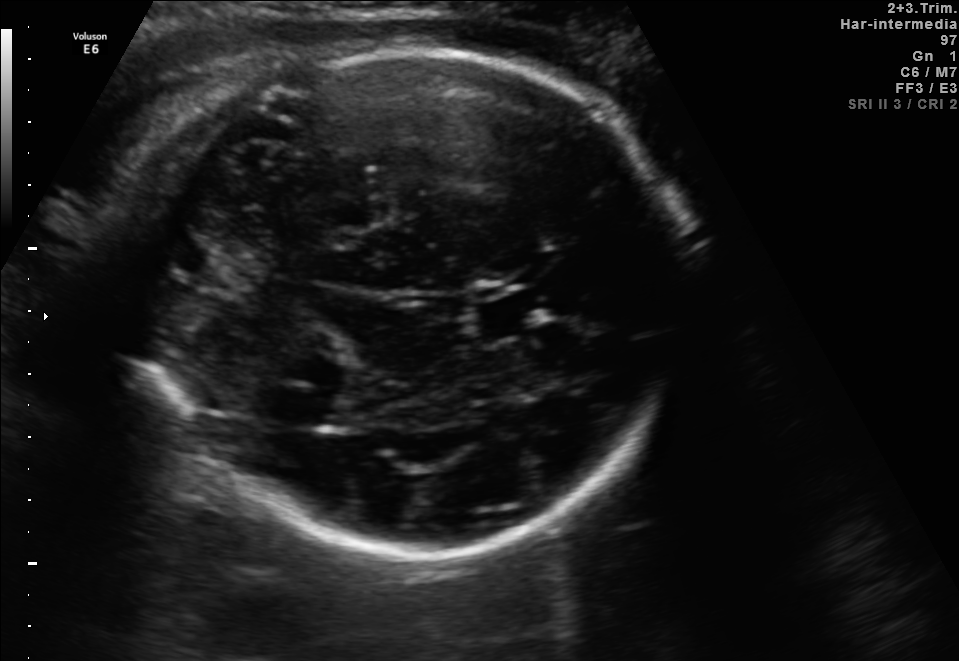
Fetal brain, trans-thalamic plane. Where is the fetal head?

Head bounding box: [139,46,678,563]